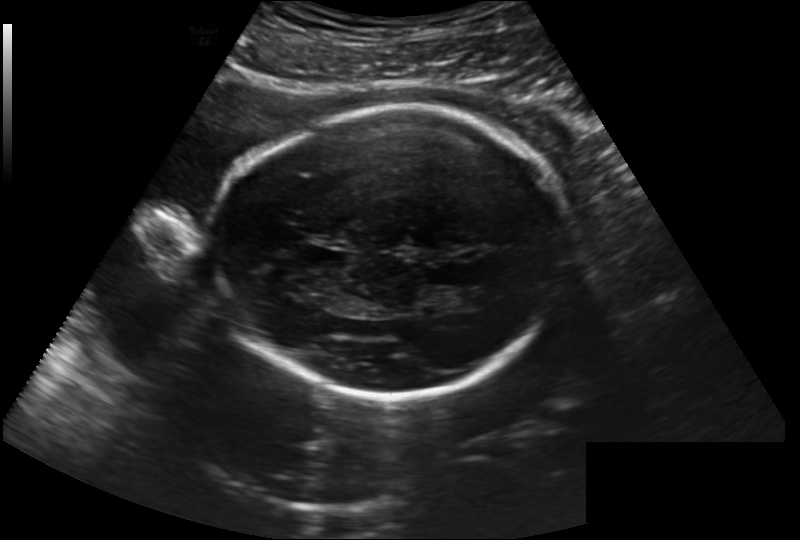
Estimate the fetal head circumference from this 2D ultrasound.

Head circumference: 230.1 mm (image width 177.2 mm).